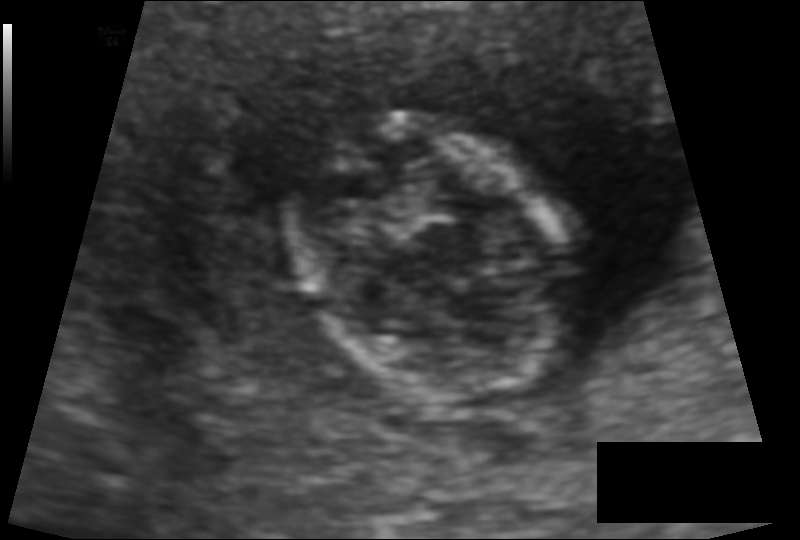
In this fetal head ultrasound, give the bounding box of the fetal head. Image width: 72.9 mm.

[277,120,585,395]